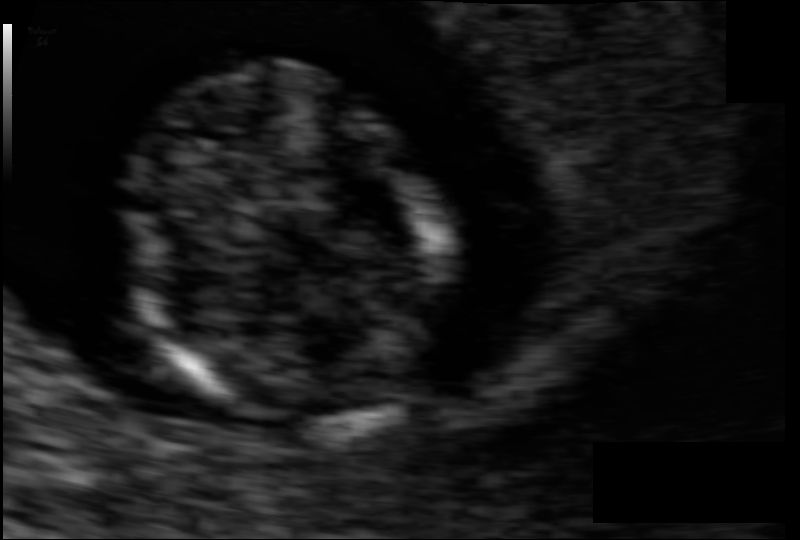
Estimate the fetal head circumference from this 2D ultrasound.

Head circumference: 72.0 mm (image width 51.3 mm).